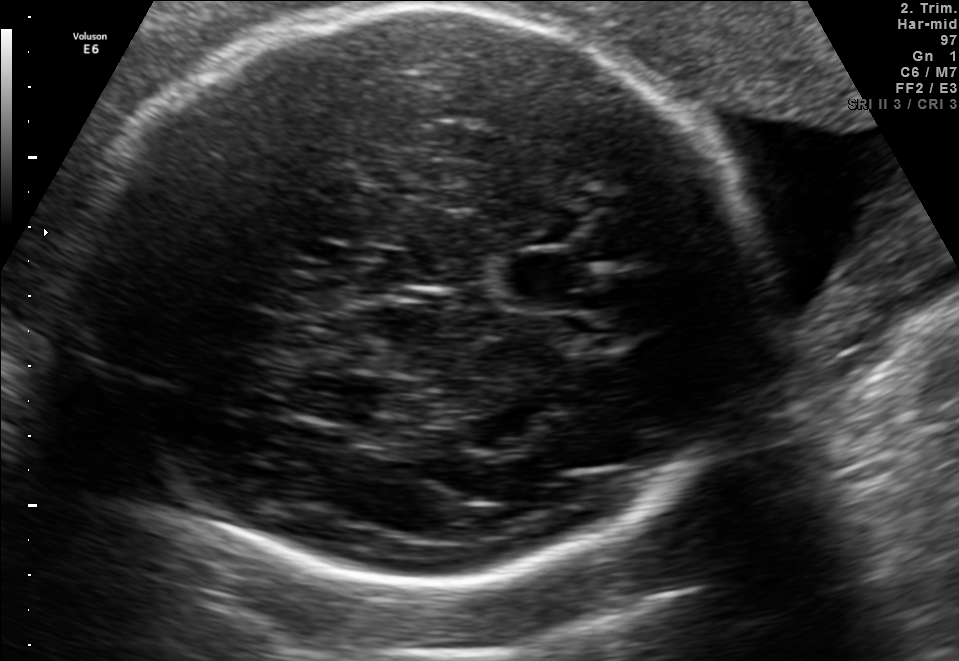
Fetal brain, trans-thalamic plane. Locate the fetal head.

Head: [63,9,752,588]